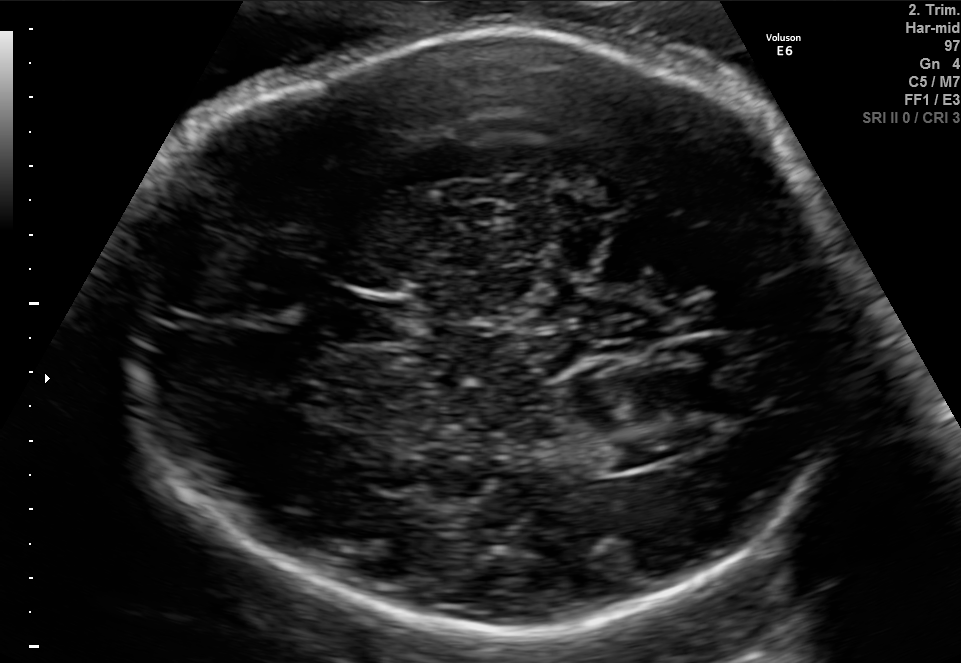
In this fetal brain, trans-ventricular plane, give bounding boxes for the head outline, cavum septum pellucidum (CSP), and lateral ventricle (LV), where visible.

Head: [109,20,862,639]
CSP: [328,293,404,341]
Lateral ventricle: [611,424,690,472]